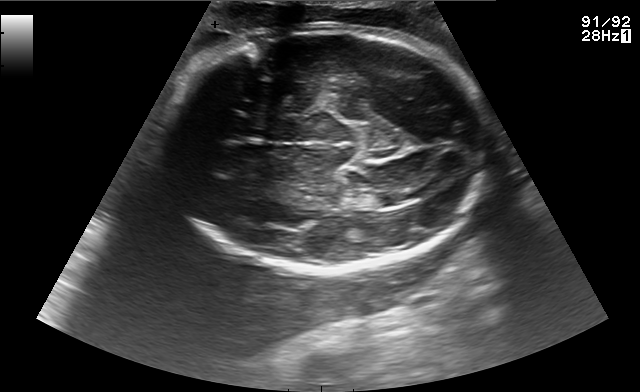
In this fetal brain, trans-thalamic plane, give the bounding box of the fetal head.

[160,25,493,273]